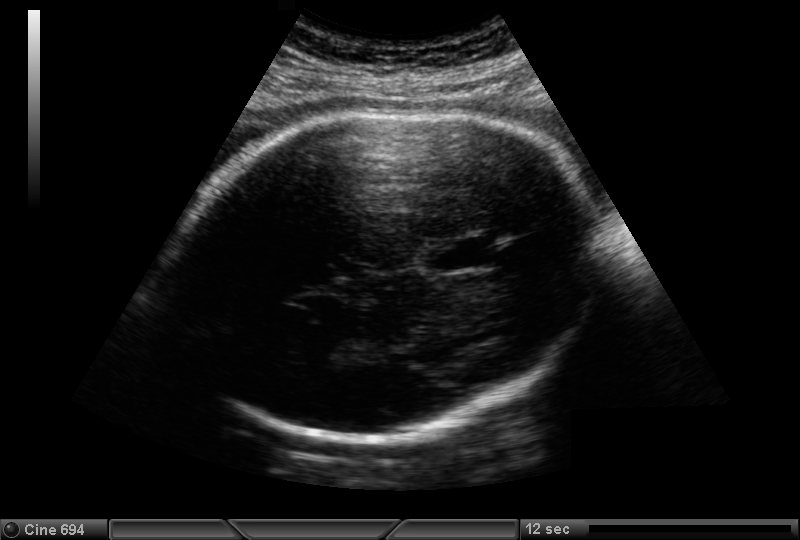
Fetal head ultrasound. Image width: 176.7 mm. Where is the cavum septum pellucidum?

CSP bounding box: [422,231,496,279]